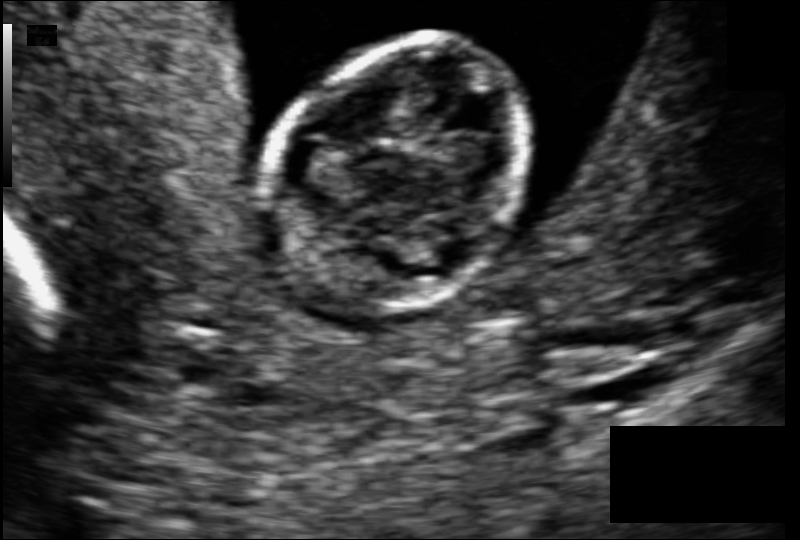
What is the fetal head circumference? Image width is 63.6 mm.

68.7 mm